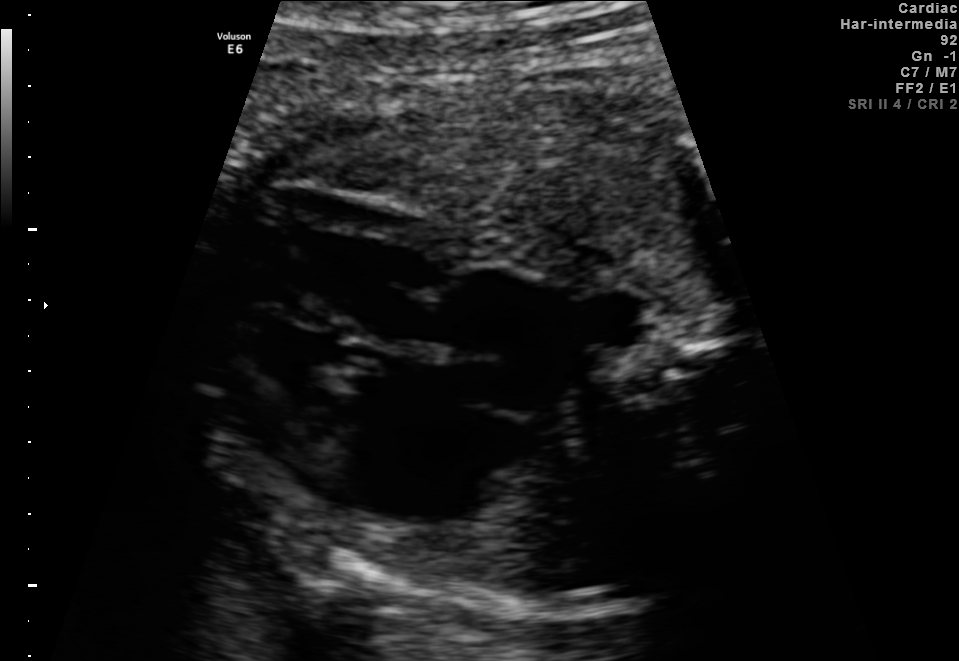
This is a 2D ultrasound frame. Does it show fetal abdomen, fetal brain, fetal femur, fetal thorax, maternal cervix, or other? If it's fetal brain and one of the three standard brain planes (trans-thalamic, trans-cerebellum, trans-ventricular), name which.

Fetal thorax